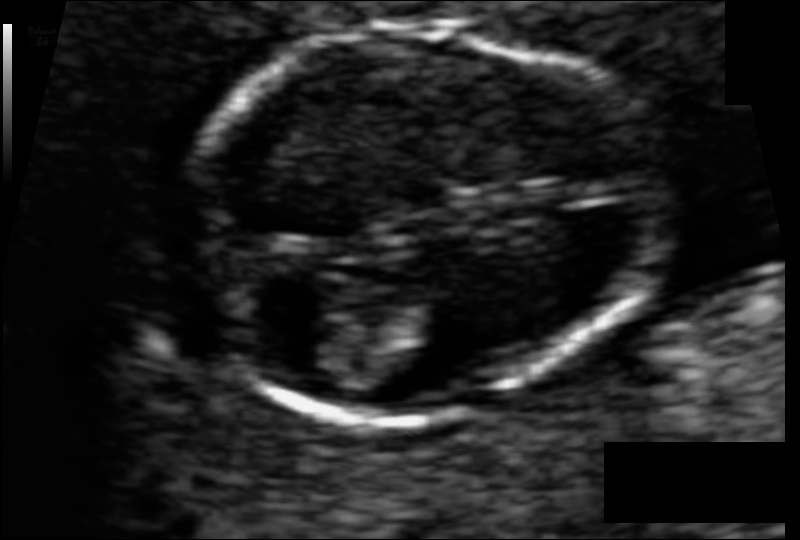
Fetal head ultrasound. Image width: 43.8 mm. Locate the fetal head.

Head: [185,18,652,419]